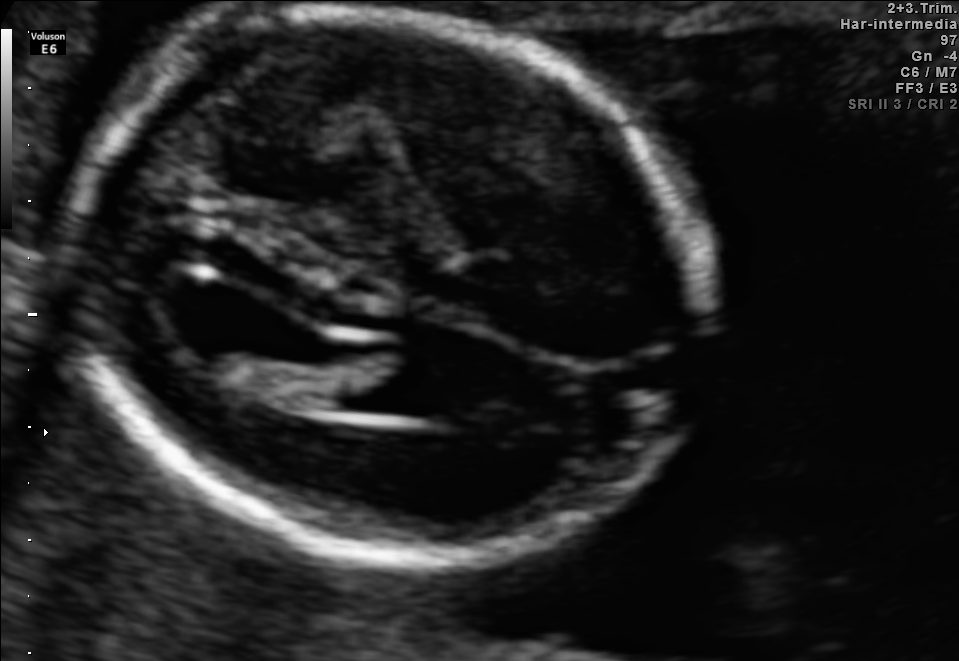
Fetal brain, trans-ventricular plane. Give [x1,y1,x2,y2] bounding boxes for each visible structure among: fetal head, CSP, LV.

Head: [54,4,729,577]